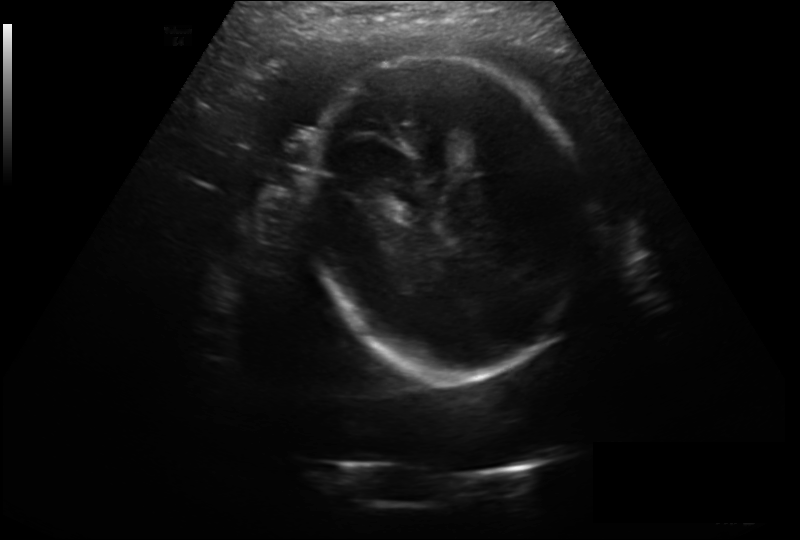
Measure the fetal head circumference shown in this ultrasound image. Image width: 197.0 mm.

Head circumference: 234.6 mm.